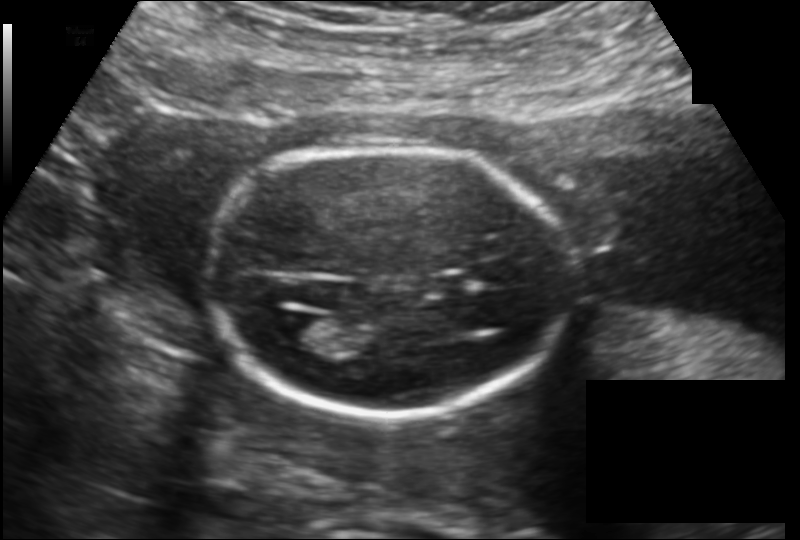
Fetal head ultrasound. Image width: 119.1 mm. Where is the fetal head?

Head bounding box: [206,149,571,416]